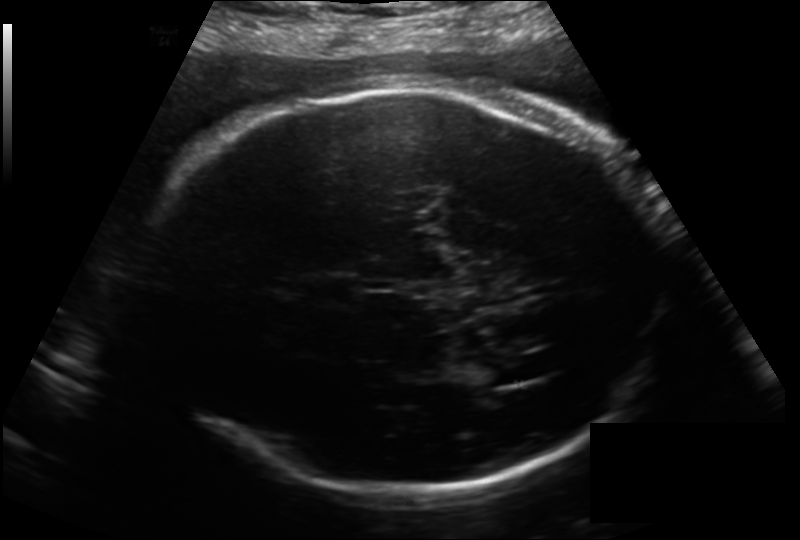
Measure the fetal head circumference shown in this ultrasound image. Image width: 171.3 mm.

Head circumference: 324.6 mm.